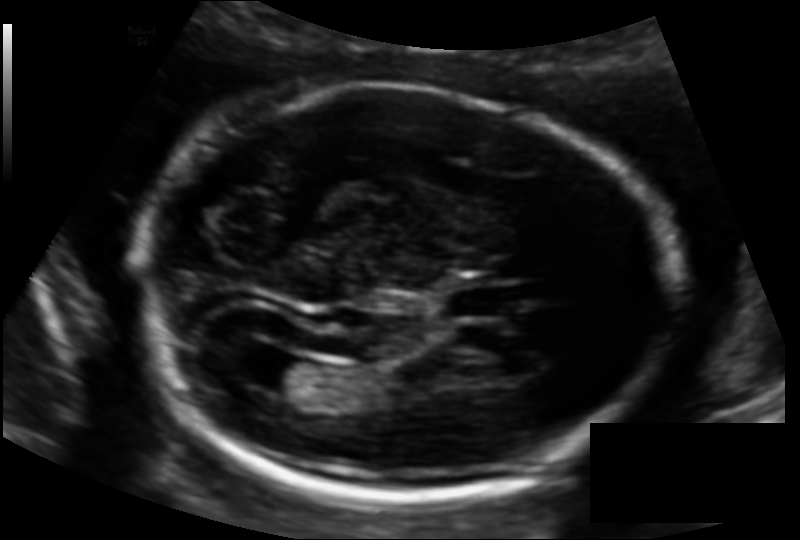
Fetal head ultrasound. Image width: 103.6 mm. Locate the lateral ventricle.

Lateral ventricle: [250,347,322,403]